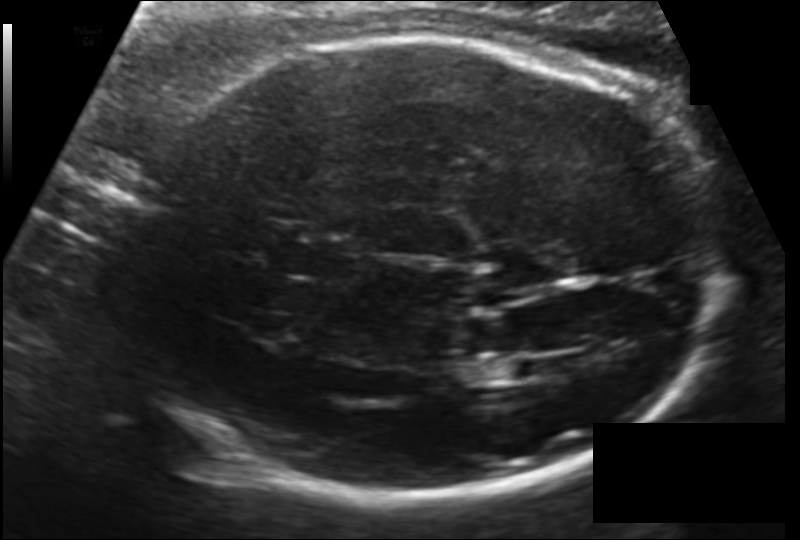
What is the fetal head circumference? Image width is 120.6 mm.

258.8 mm